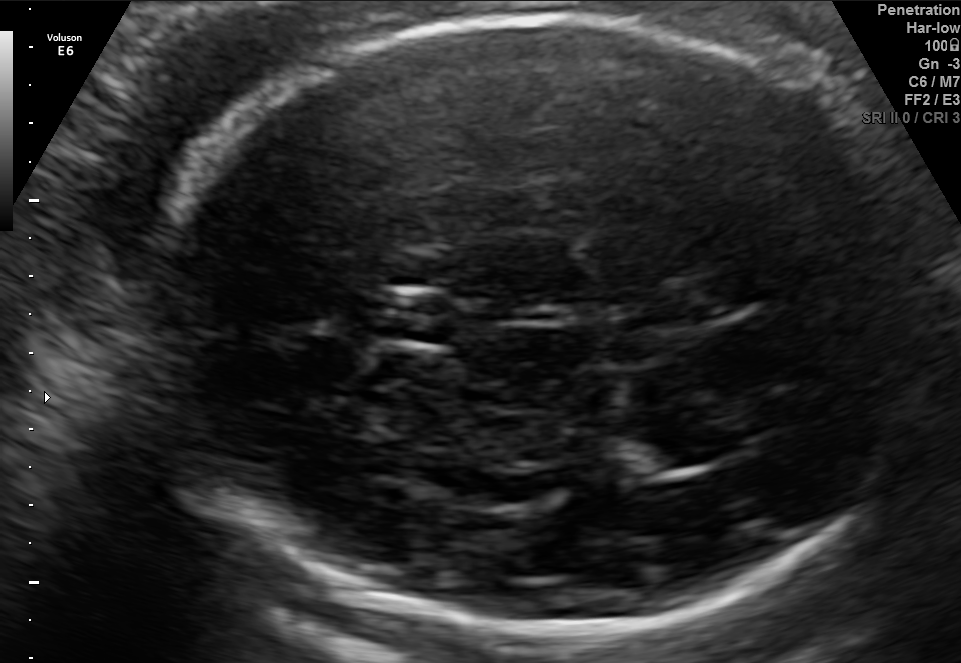
Fetal brain, trans-thalamic plane. Locate the fetal head and, if visible, the cavum septum pellucidum (CSP) and lateral ventricle (LV). Give bounding boxes as [x1,y1,x2,y2].

Head: [137,20,940,631]
CSP: [369,289,461,346]
Lateral ventricle: [612,418,731,482]